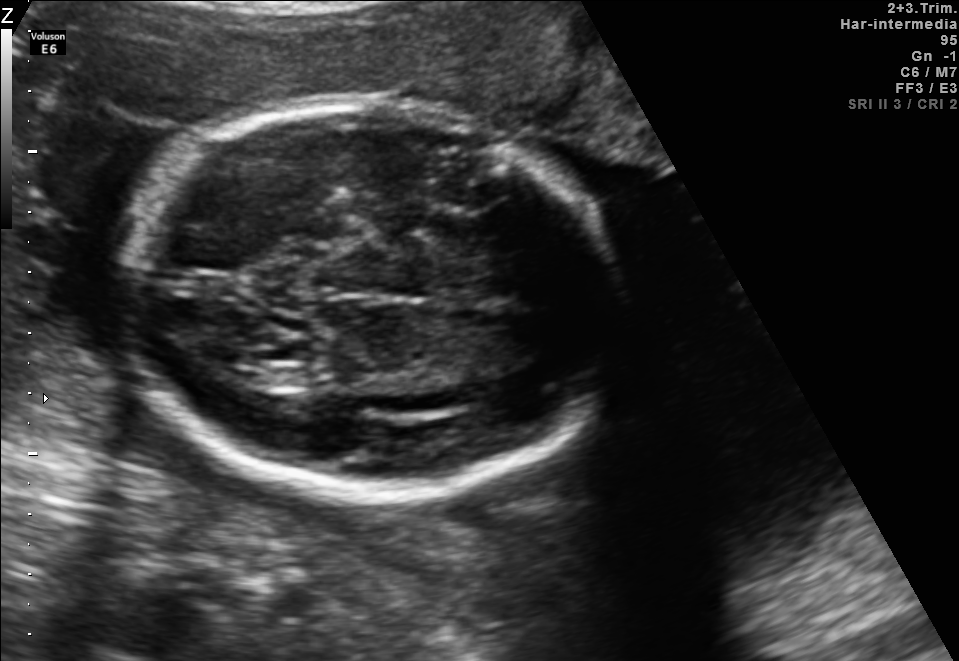
In this fetal brain, trans-thalamic plane, give bounding boxes for the head outline, cavum septum pellucidum (CSP), and lateral ventricle (LV), where visible.

Head: [118,103,615,498]
Lateral ventricle: [228,358,277,389]